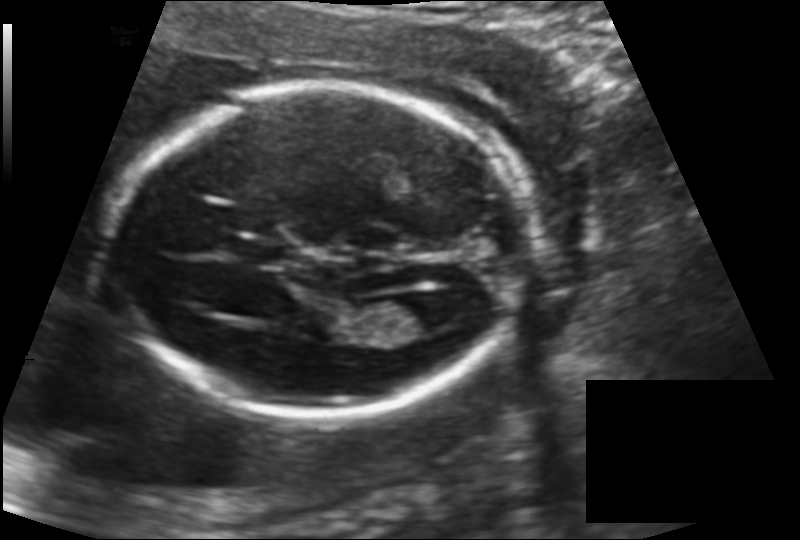
Fetal head ultrasound. Image width: 113.5 mm. Where is the fetal head?

Head bounding box: [118,85,517,413]